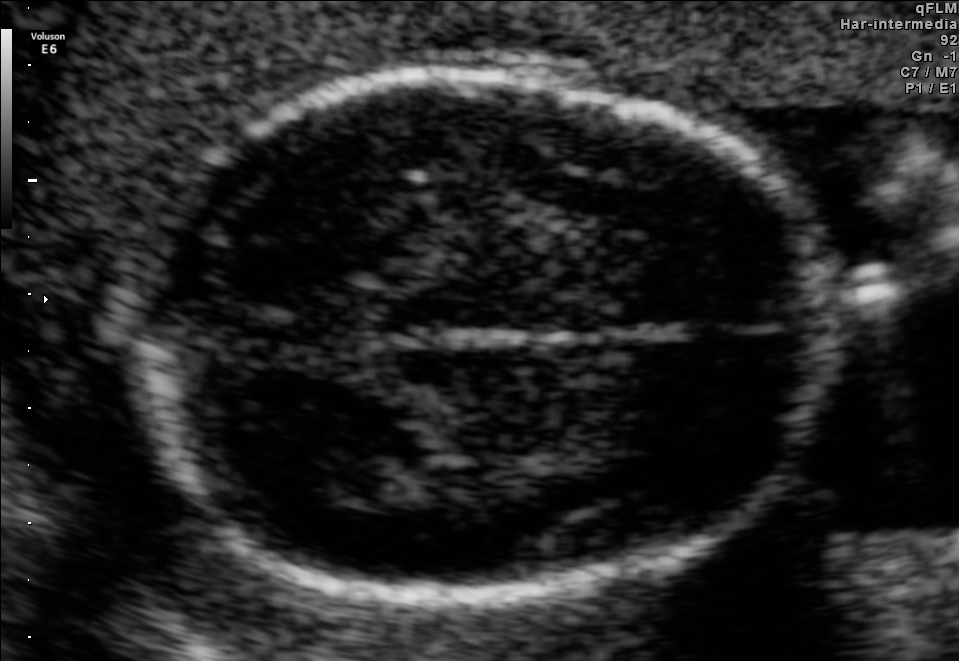
Fetal brain, trans-thalamic plane. Locate the fetal head and, if visible, the cavum septum pellucidum (CSP) and lateral ventricle (LV). Give bounding boxes as [x1,y1,x2,y2].

Head: [165,70,822,591]